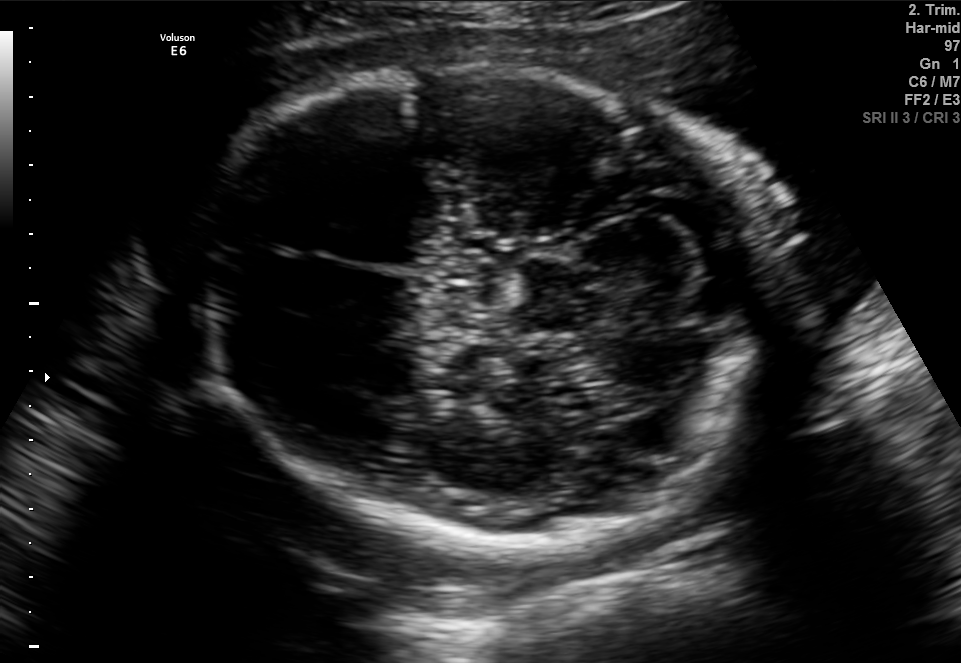
Fetal brain, trans-cerebellum plane. Where is the fetal head?

Head bounding box: [201,69,784,548]